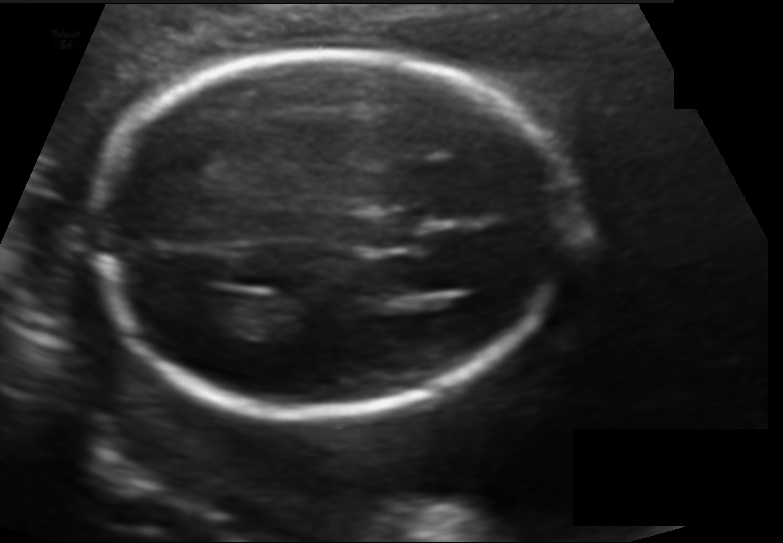
In this fetal head ultrasound, give bounding boxes for the head outline, cavum septum pellucidum (CSP), and lateral ventricle (LV), where visible. Image width: 100.2 mm.

Head: [93,55,564,412]